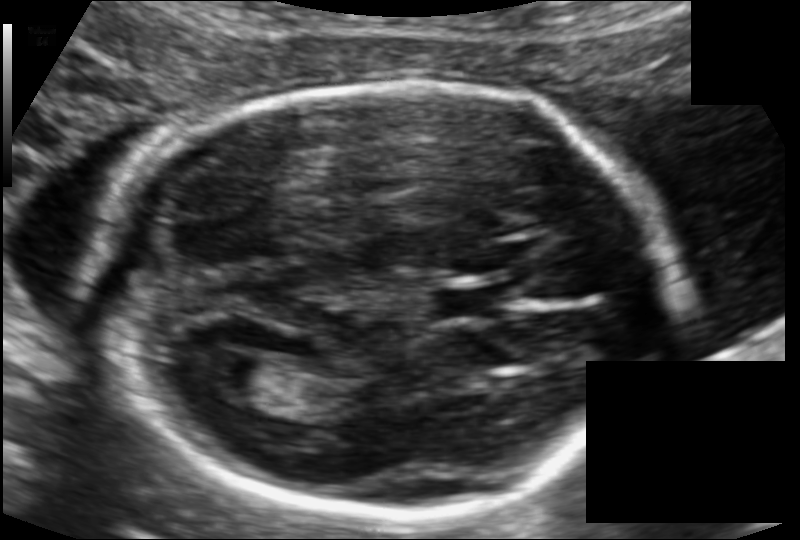
Estimate the fetal head circumference from this 2D ultrasound.

Head circumference: 180.7 mm (image width 87.3 mm).